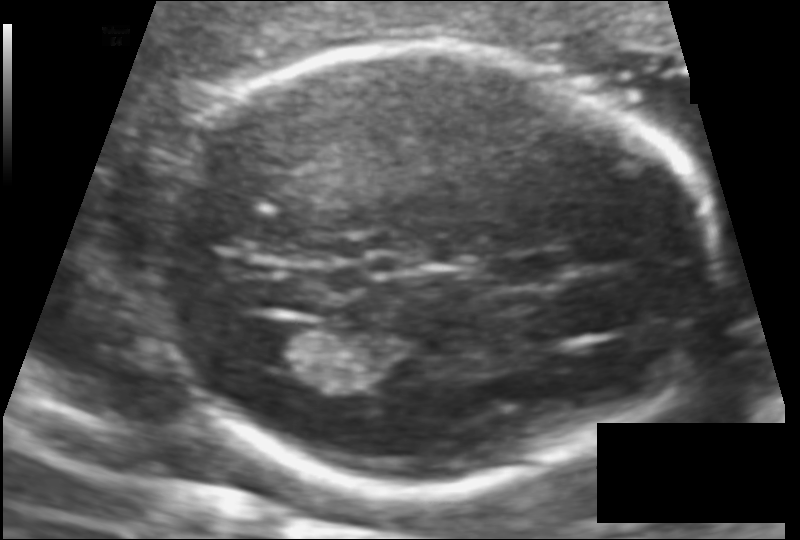
From this fetal ultrasound, estimate the head circumference (image width 84.7 mm).

Head circumference: 173.7 mm.